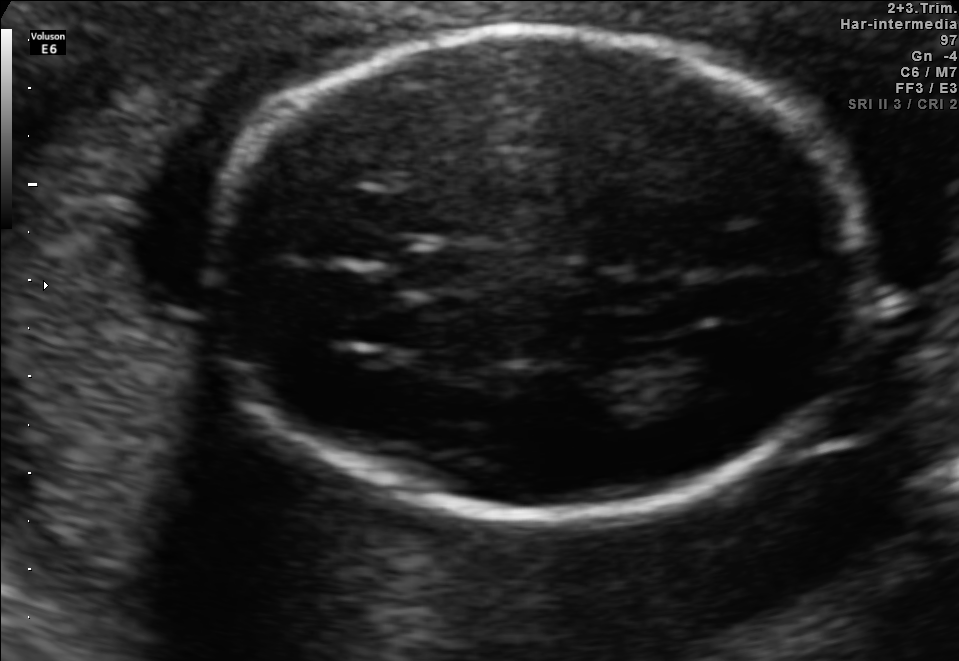
Fetal brain, trans-thalamic plane. Where is the fetal head?

Head bounding box: [211,31,862,516]